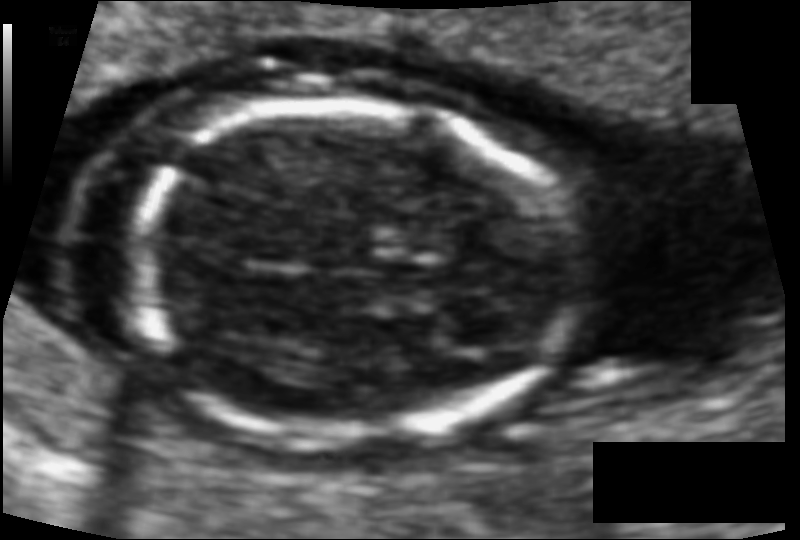
Fetal head ultrasound. Image width: 65.1 mm. Give [x1,y1,x2,y2] bounding boxes for each visible structure among: fetal head, CSP, LV.

Head: [132,101,570,437]